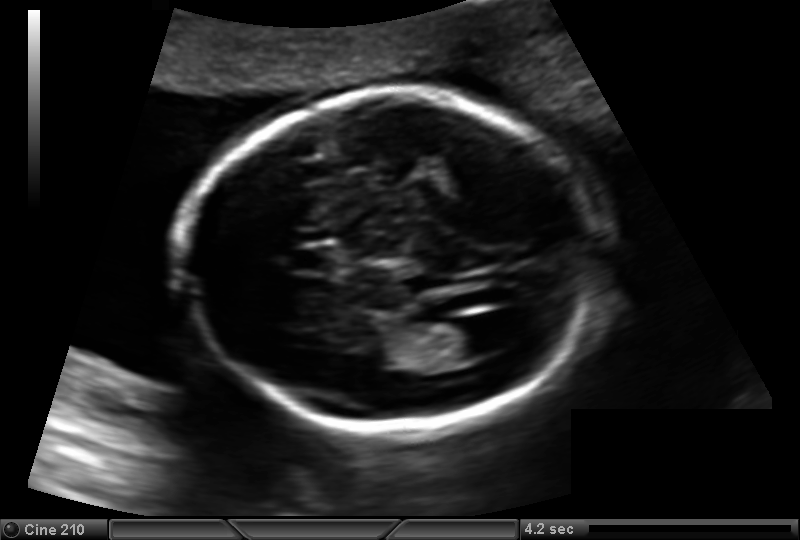
Estimate the fetal head circumference from this 2D ultrasound.

Head circumference: 168.1 mm (image width 109.7 mm).